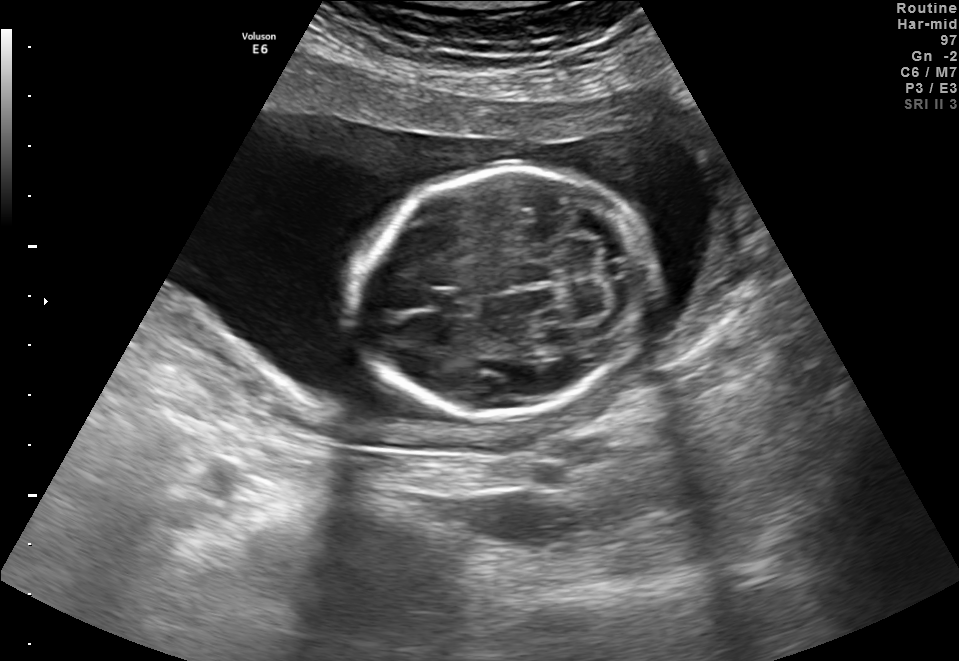
Fetal brain, trans-cerebellum plane. Locate the fetal head.

Head: [351,169,654,416]